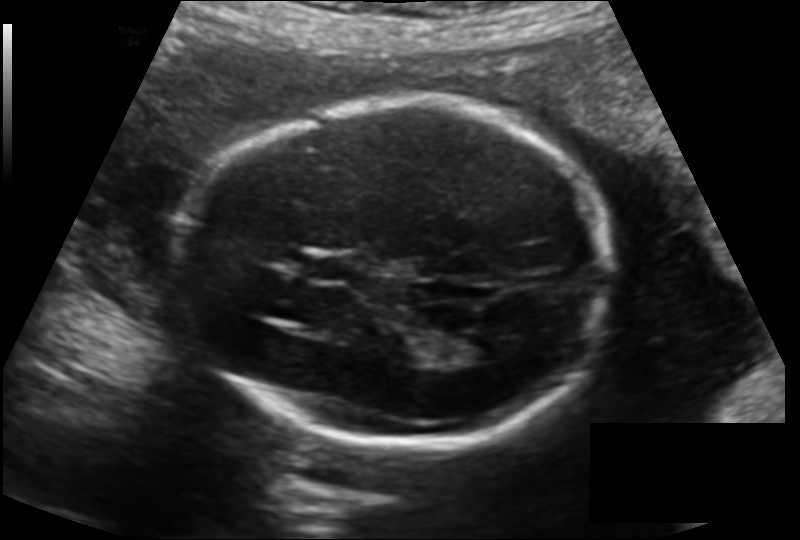
Estimate the fetal head circumference from this 2D ultrasound. Image width: 115.3 mm.

Head circumference: 180.7 mm.